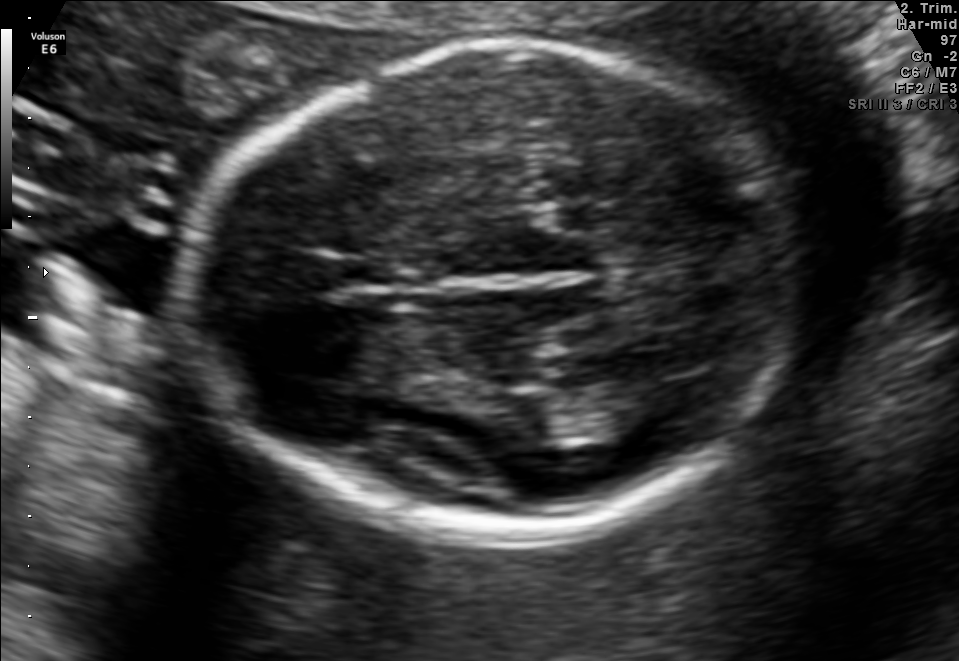
In this fetal brain, trans-thalamic plane, give bounding boxes for the head outline, cavum septum pellucidum (CSP), and lateral ventricle (LV), where visible.

Head: [177,45,794,534]
Lateral ventricle: [598,372,708,441]